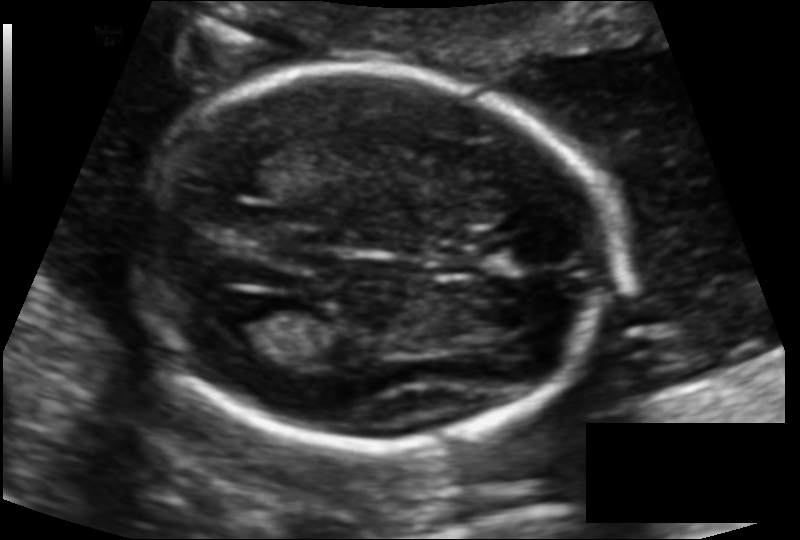
In this fetal head ultrasound, give the bounding box of the fetal head. Image width: 93.4 mm.

[131,65,612,446]